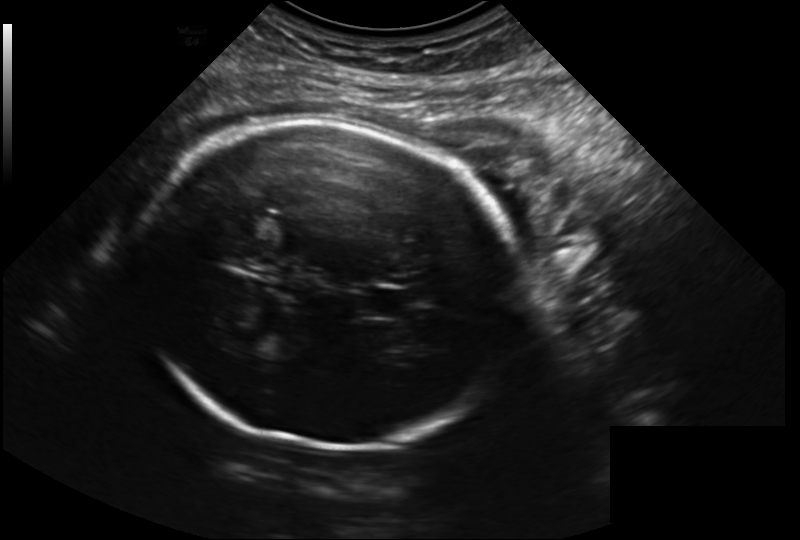
Estimate the fetal head circumference from this 2D ultrasound.

Head circumference: 254.6 mm (image width 178.0 mm).